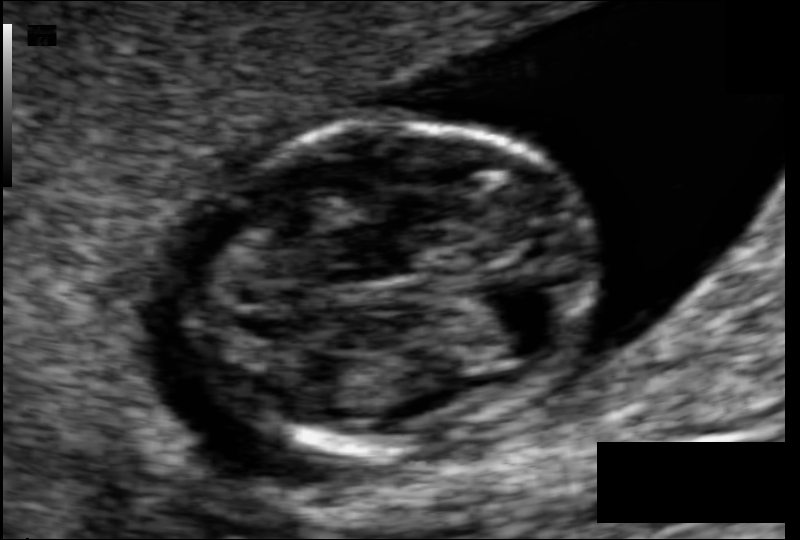
In this fetal head ultrasound, give bounding boxes for the head outline, cavum septum pellucidum (CSP), and lateral ventricle (LV), where visible. Image width: 49.9 mm.

Head: [184,122,594,451]